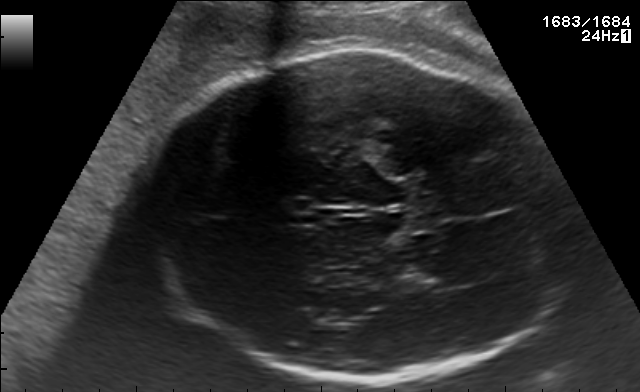
In this fetal brain, trans-thalamic plane, give bounding boxes for the head outline, cavum septum pellucidum (CSP), and lateral ventricle (LV), where visible.

Head: [136,47,564,382]